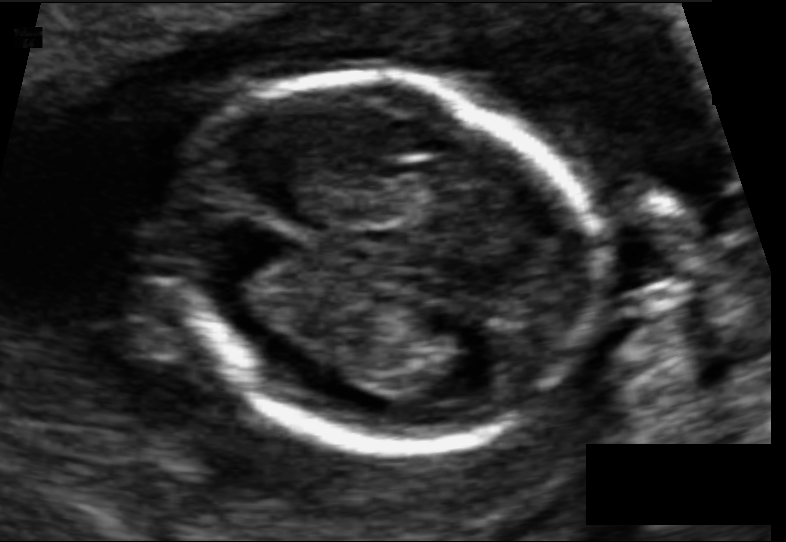
What is the fetal head circumference? Image width is 58.4 mm.

97.1 mm